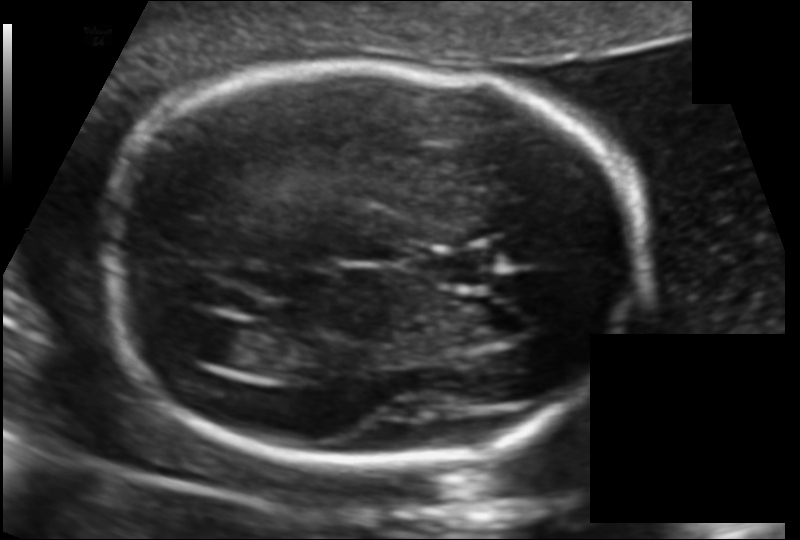
Estimate the fetal head circumference from this 2D ultrasound.

Head circumference: 180.9 mm (image width 93.9 mm).